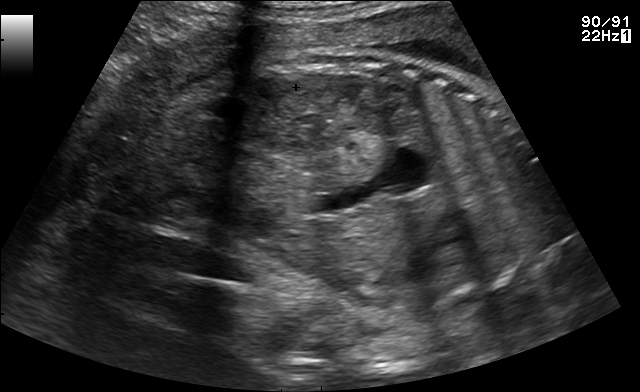
Identify the standard plane in this ultrasound image: fetal abdomen, fetal brain, fetal femur, fetal thorax, maternal cervix, or other. If it's fetal brain and one of the three standard brain planes (trans-thalamic, trans-cerebellum, trans-ventricular), name which.

Other